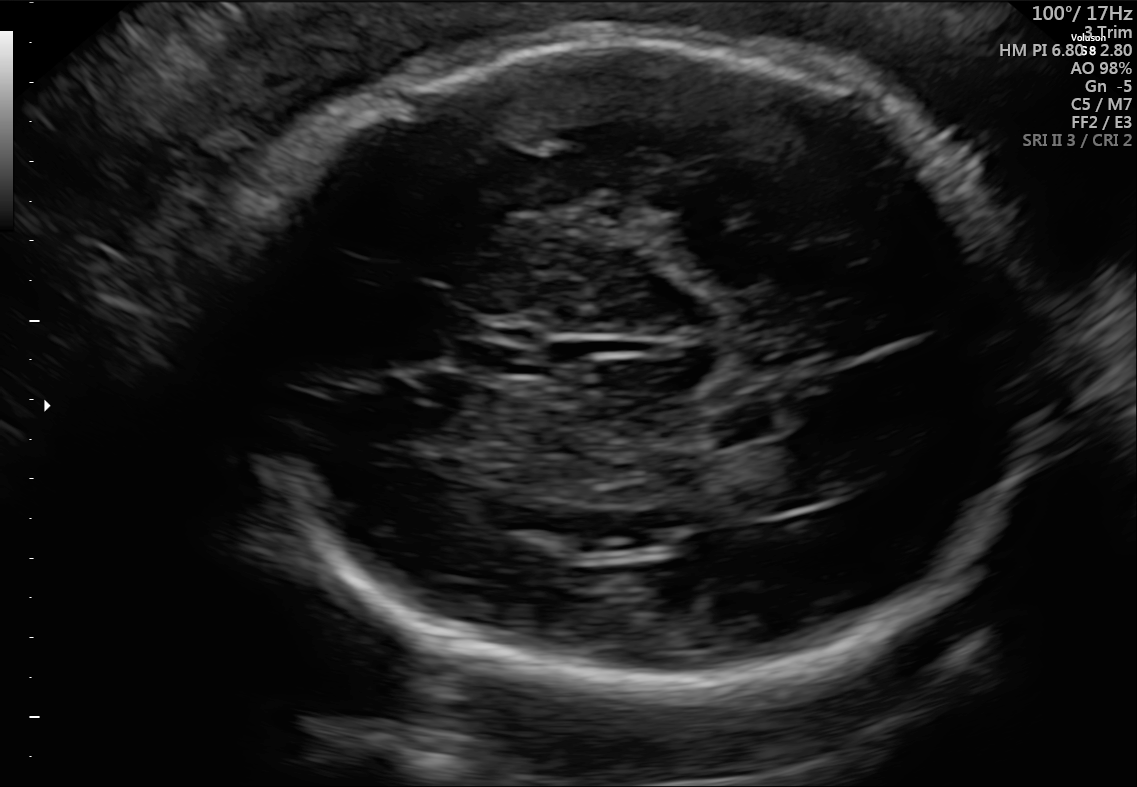
Fetal brain, trans-thalamic plane. Where is the lateral ventricle?

Lateral ventricle bounding box: [740,424,868,518]